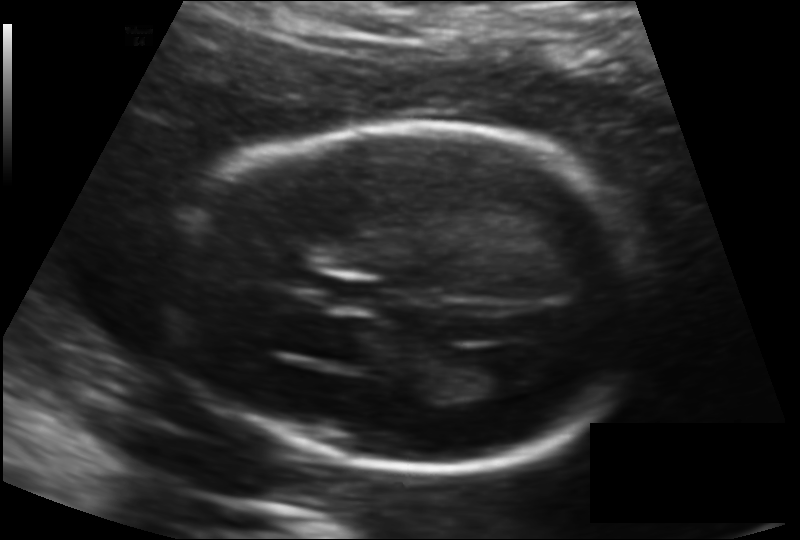
Fetal head ultrasound. Image width: 108.1 mm. Where is the cavum septum pellucidum?

CSP bounding box: [331,278,386,313]